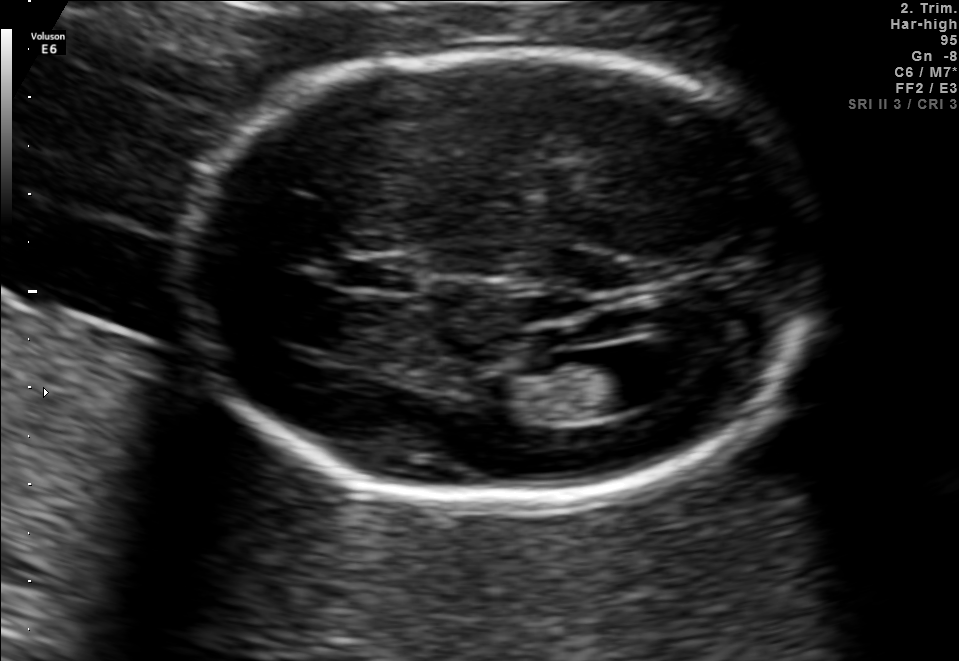
Fetal brain, trans-ventricular plane. Locate the fetal head and, if visible, the cavum septum pellucidum (CSP) and lateral ventricle (LV). Give bounding boxes as [x1,y1,x2,y2].

Head: [174,44,823,507]
CSP: [326,251,429,300]
Lateral ventricle: [562,331,688,423]